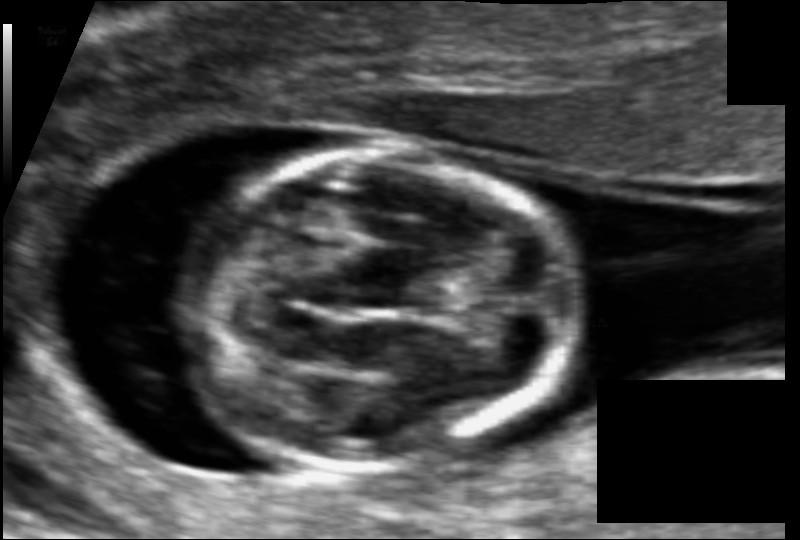
In this fetal head ultrasound, give bounding boxes for the head outline, cavum septum pellucidum (CSP), and lateral ventricle (LV), where visible. Image width: 53.6 mm.

Head: [186,154,567,469]